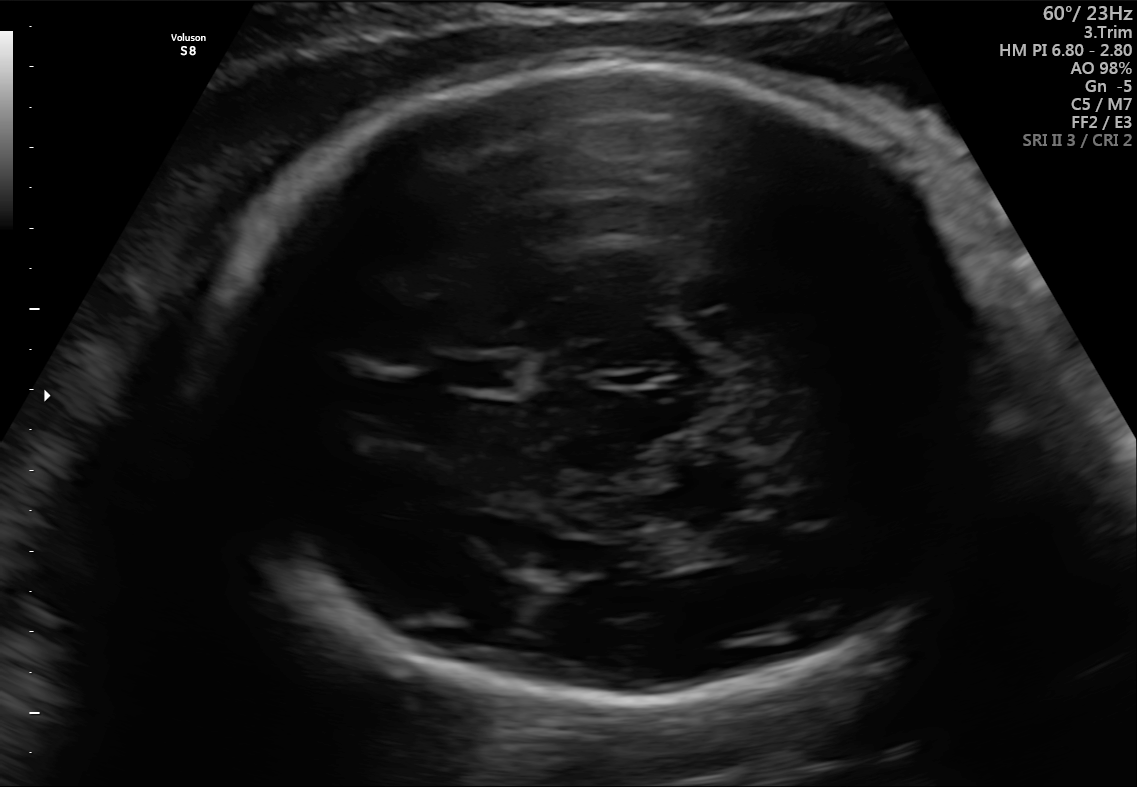
In this fetal brain, trans-thalamic plane, give the bounding box of the cavum septum pellucidum.

[435,355,523,391]